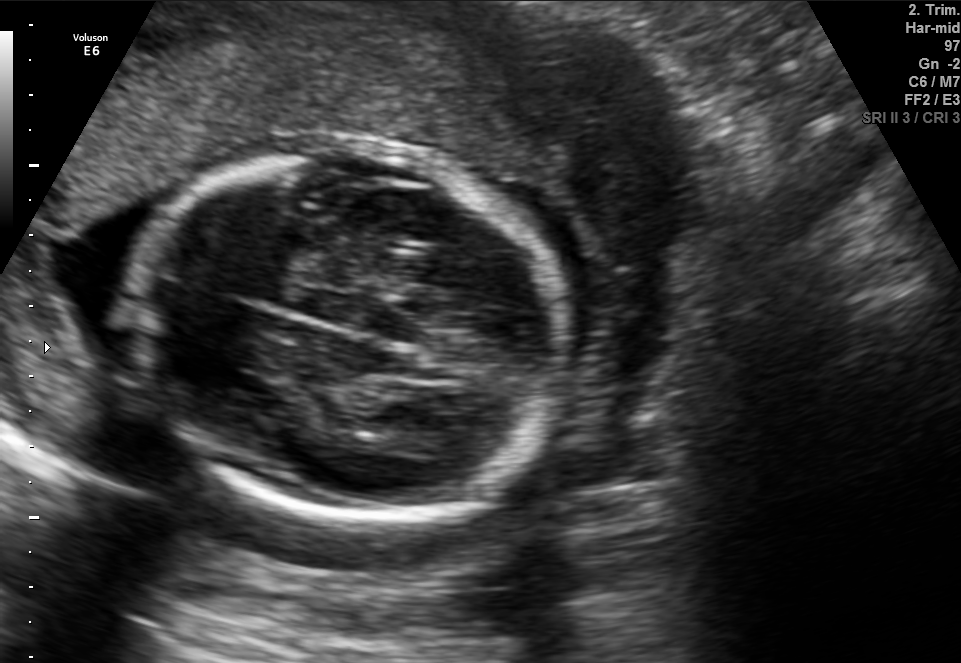
In this fetal brain, trans-thalamic plane, give the bounding box of the fetal head.

[122,147,572,520]